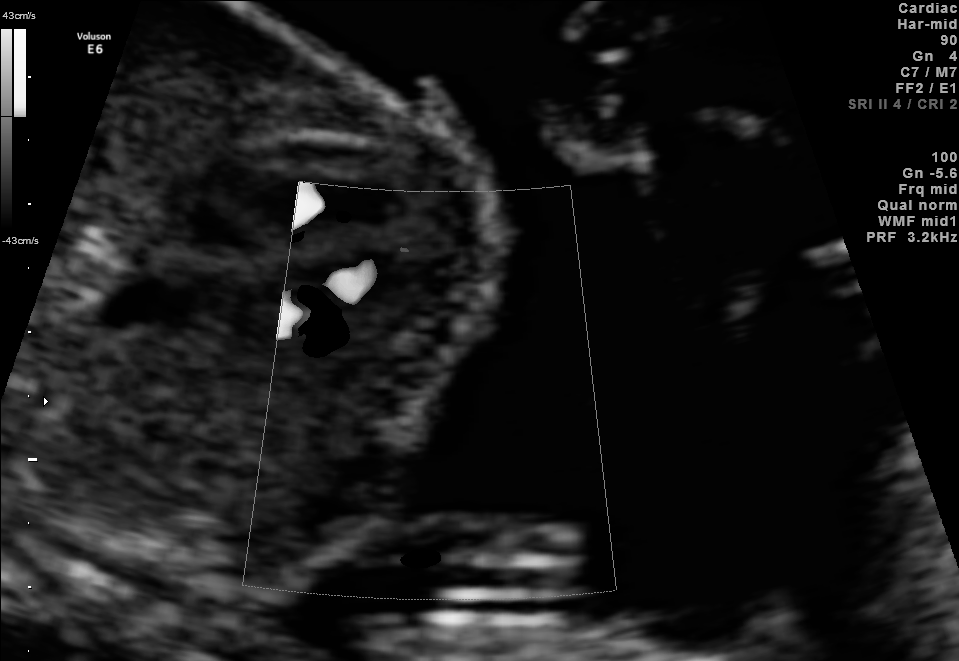
Identify the standard plane in this ultrasound image: fetal abdomen, fetal brain, fetal femur, fetal thorax, maternal cervix, or other. If it's fetal brain and one of the three standard brain planes (trans-thalamic, trans-cerebellum, trans-ventricular), name which.

Other